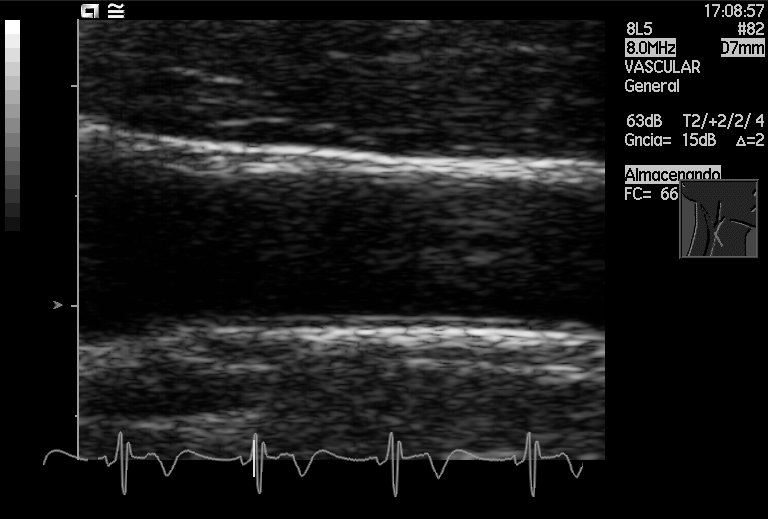
This is a 2D ultrasound frame. Does it show fetal abdomen, fetal brain, fetal femur, fetal thorax, maternal cervix, or other? If it's fetal brain and one of the three standard brain planes (trans-thalamic, trans-cerebellum, trans-ventricular), name which.

Other